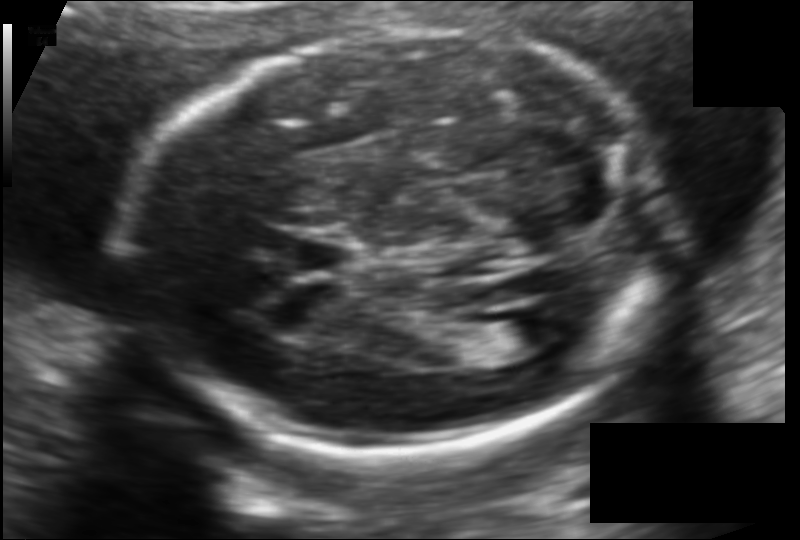
In this fetal head ultrasound, give the bounding box of the cavum septum pellucidum. Image width: 94.7 mm.

[290,232,358,278]